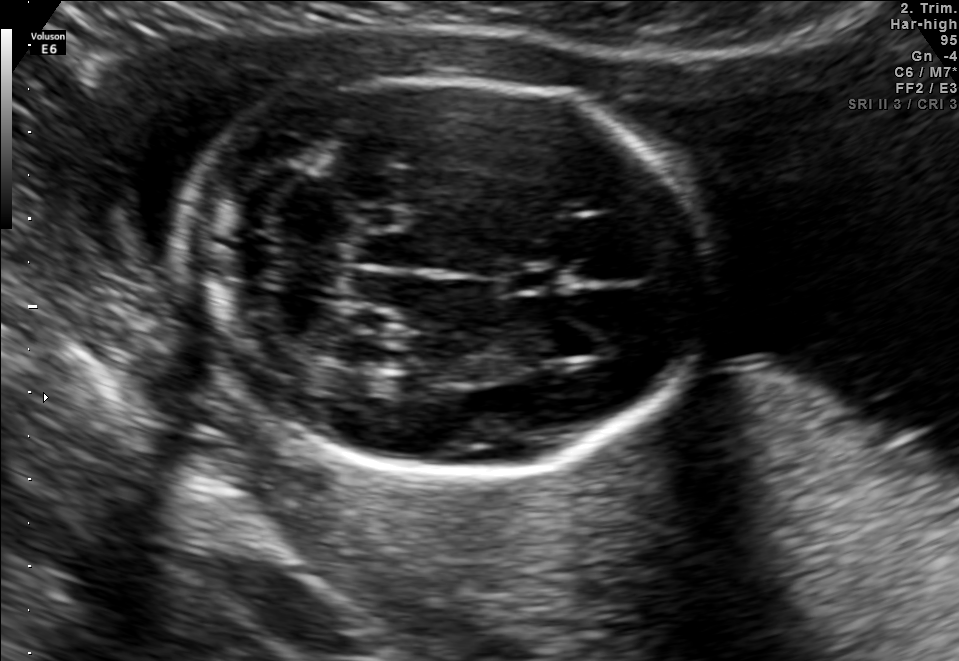
In this fetal brain, trans-cerebellum plane, give the bounding box of the cavum septum pellucidum.

[504,262,564,298]